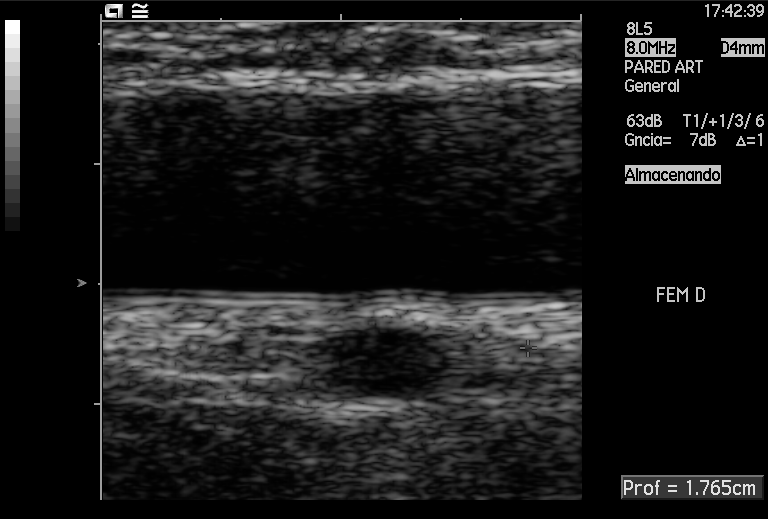
Identify the standard plane in this ultrasound image: fetal abdomen, fetal brain, fetal femur, fetal thorax, maternal cervix, or other. If it's fetal brain and one of the three standard brain planes (trans-thalamic, trans-cerebellum, trans-ventricular), name which.

Other